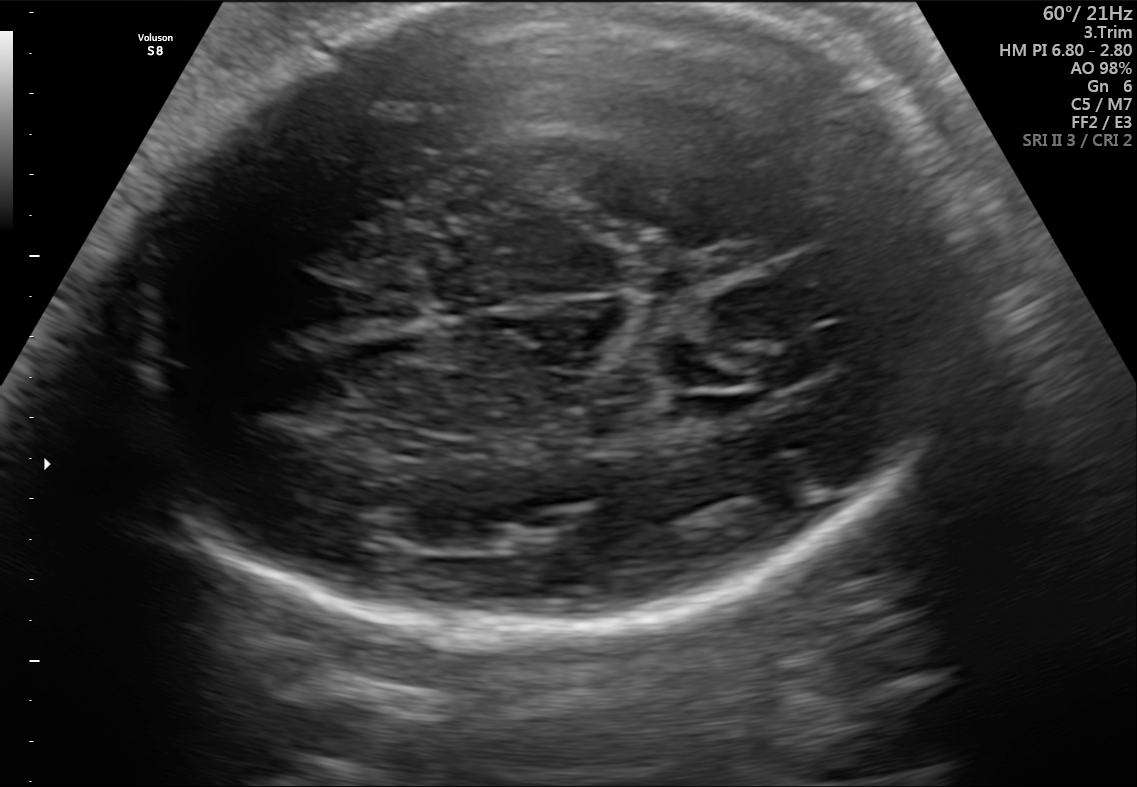
Identify the standard plane in this ultrasound image: fetal abdomen, fetal brain, fetal femur, fetal thorax, maternal cervix, or other. If it's fetal brain and one of the three standard brain planes (trans-thalamic, trans-cerebellum, trans-ventricular), name which.

Fetal brain (trans-ventricular plane)